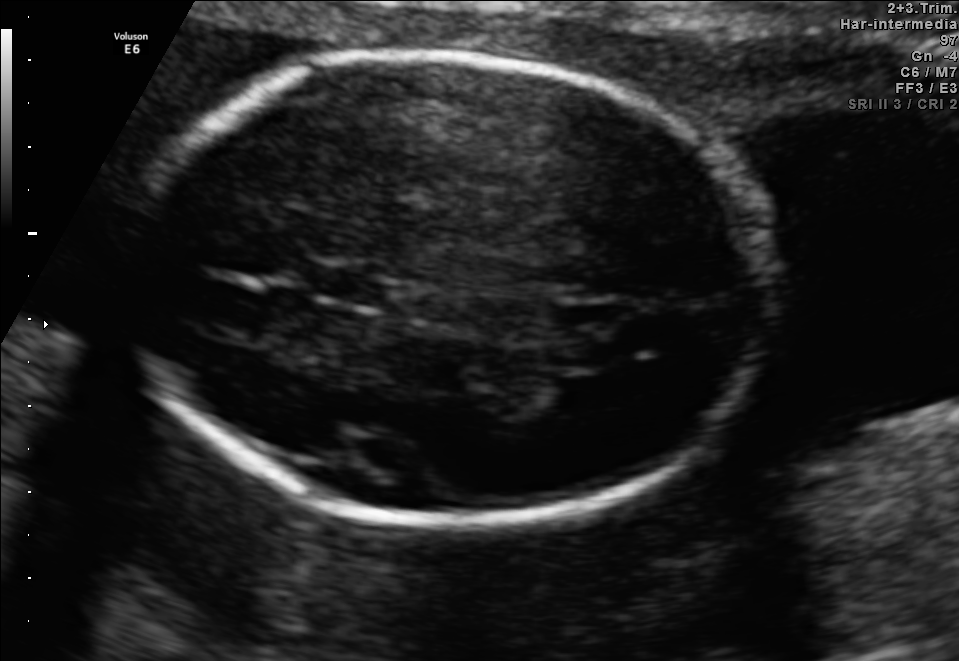
Fetal brain, trans-thalamic plane. Where is the fetal head?

Head bounding box: [123,54,770,523]